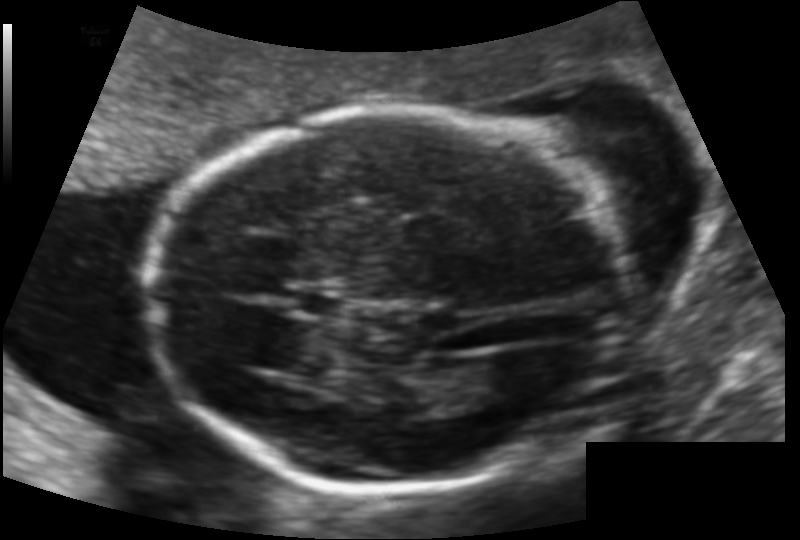
In this fetal head ultrasound, give bounding boxes for the head outline, cavum septum pellucidum (CSP), and lateral ventricle (LV), where visible. Image width: 94.5 mm.

Head: [150,109,620,491]
CSP: [292,288,343,319]
Lateral ventricle: [469,350,545,410]